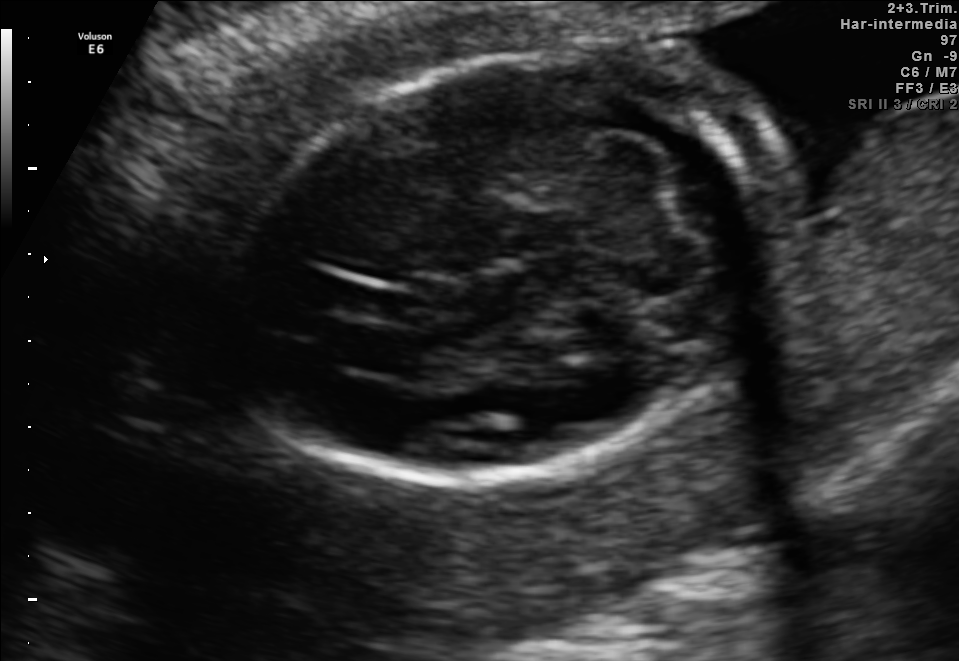
Classify this ultrasound image as one of these — fetal abdomen, fetal brain, fetal femur, fetal thorax, maternal cervix, or other. If it's fetal brain and one of the three standard brain planes (trans-thalamic, trans-cerebellum, trans-ventricular), name which.

Fetal brain (trans-cerebellum plane)